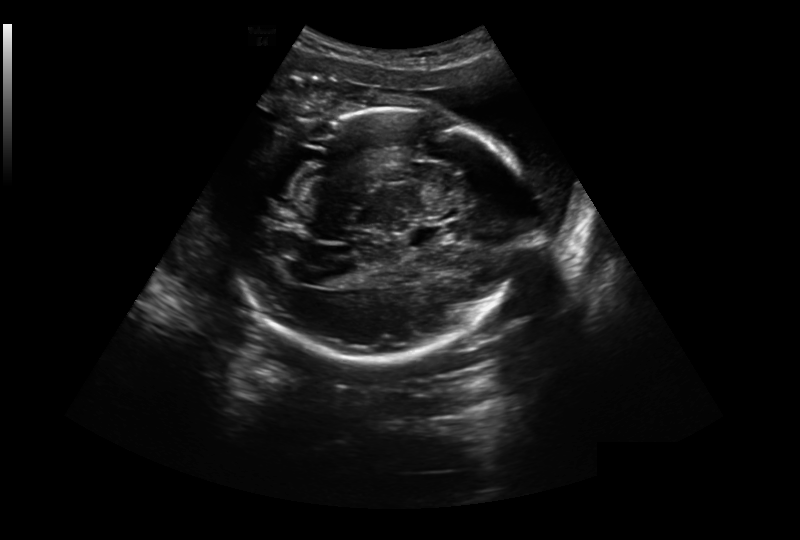
Fetal head ultrasound. Image width: 243.0 mm. Give [x1,y1,x2,y2] bounding boxes for each visible structure among: fetal head, CSP, LV.

Head: [236,108,529,364]
CSP: [405,222,445,249]
Lateral ventricle: [322,271,353,288]